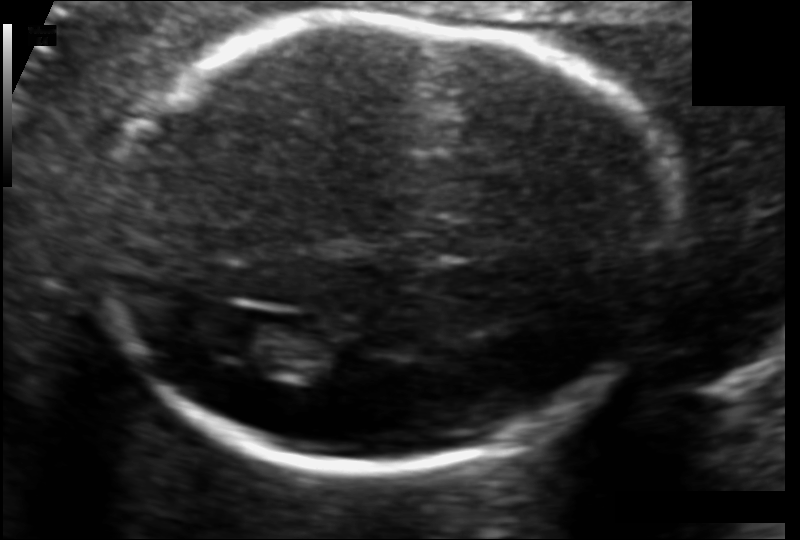
Fetal head ultrasound. Image width: 84.9 mm. Where is the lateral ventricle?

Lateral ventricle bounding box: [205,314,312,374]